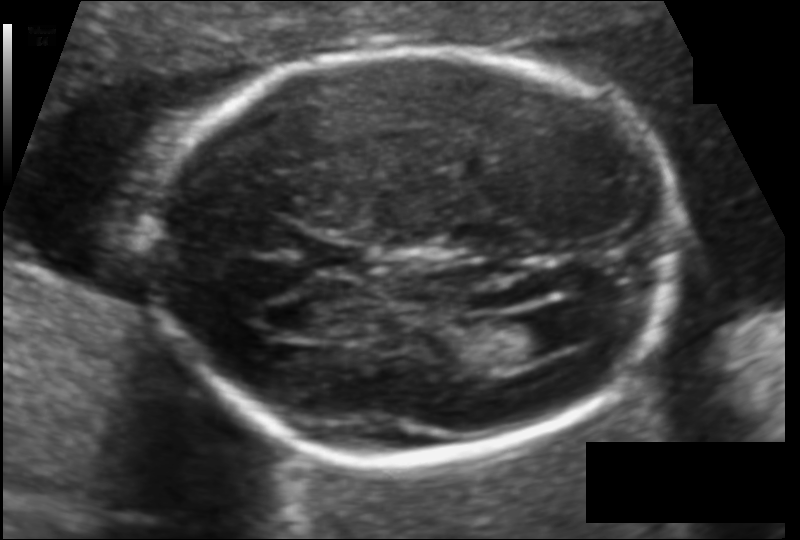
From this fetal ultrasound, estimate the head circumference (image width 89.1 mm).

Head circumference: 169.3 mm.